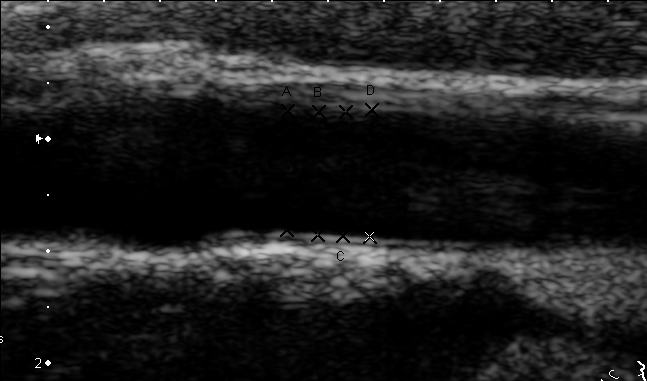
Identify the standard plane in this ultrasound image: fetal abdomen, fetal brain, fetal femur, fetal thorax, maternal cervix, or other. If it's fetal brain and one of the three standard brain planes (trans-thalamic, trans-cerebellum, trans-ventricular), name which.

Other